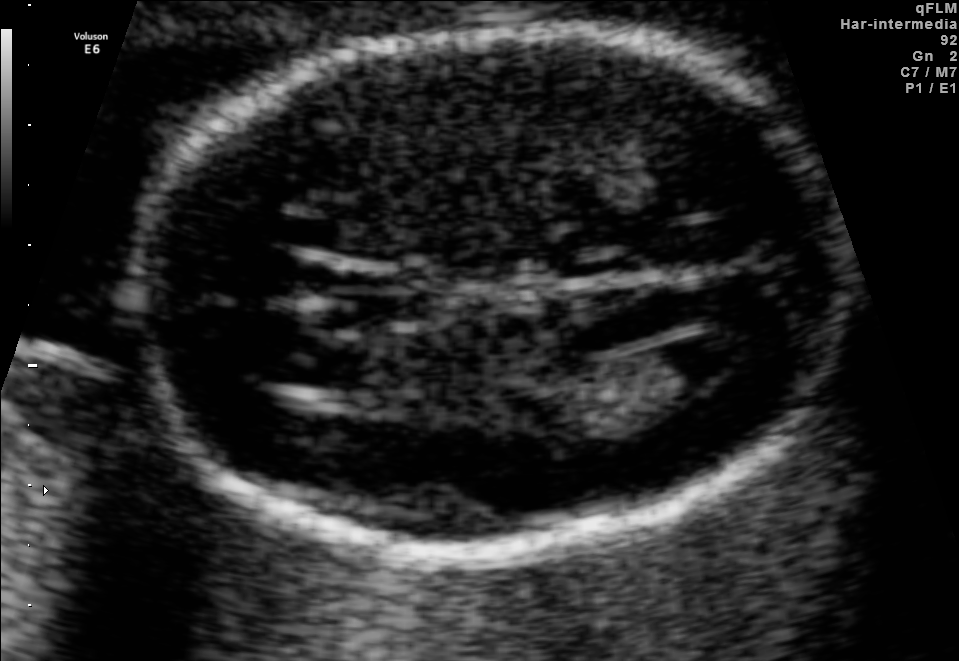
In this fetal brain, trans-ventricular plane, give the bounding box of the fetal head.

[131,22,840,559]